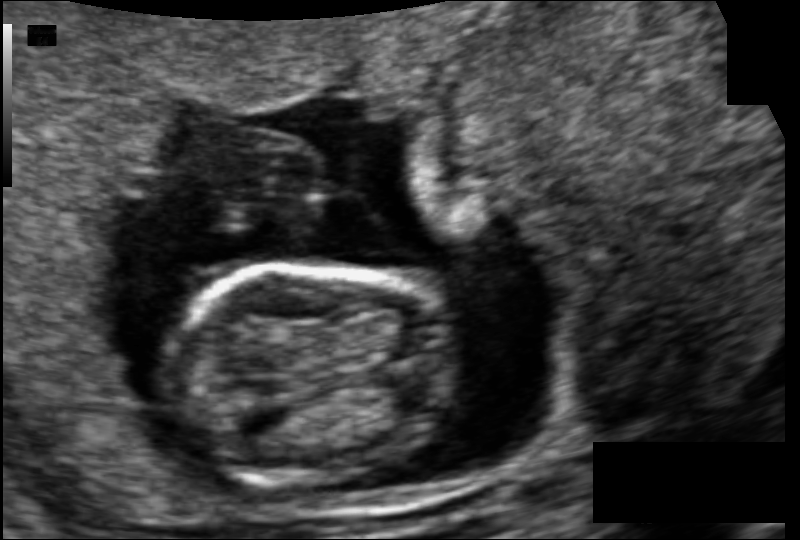
Estimate the fetal head circumference from this 2D ultrasound. Image width: 70.0 mm.

Head circumference: 71.9 mm.